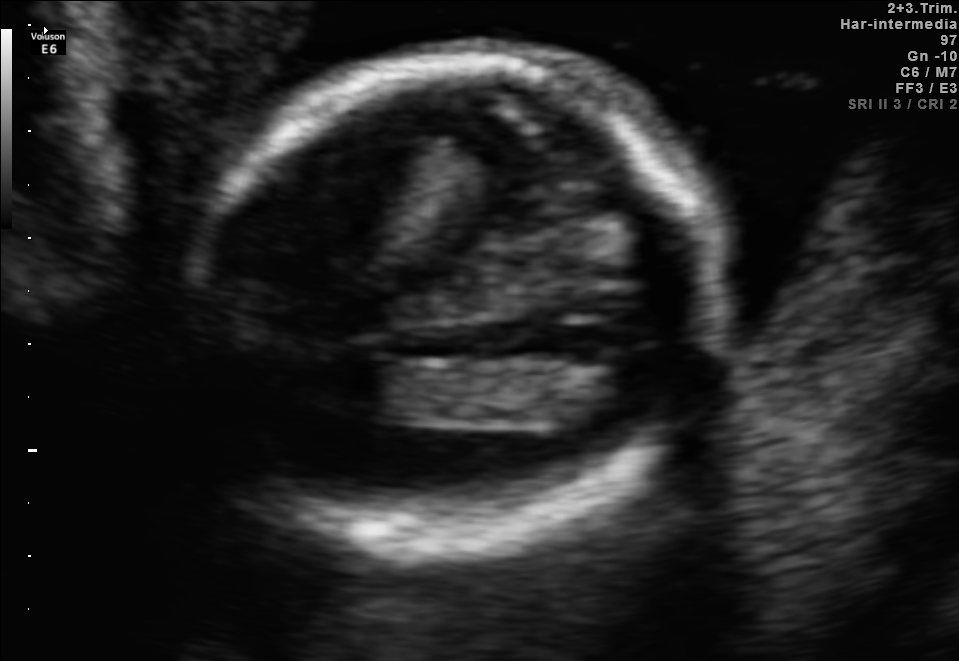
Fetal brain, trans-thalamic plane. Locate the fetal head.

Head: [181,57,720,538]